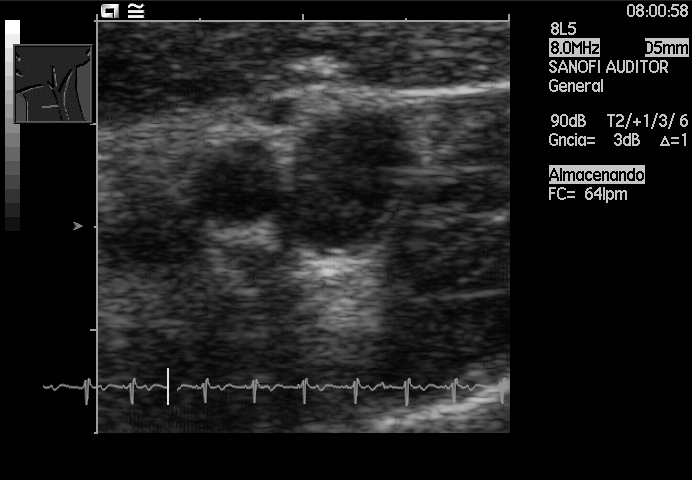
This is a 2D ultrasound frame. Does it show fetal abdomen, fetal brain, fetal femur, fetal thorax, maternal cervix, or other? If it's fetal brain and one of the three standard brain planes (trans-thalamic, trans-cerebellum, trans-ventricular), name which.

Other